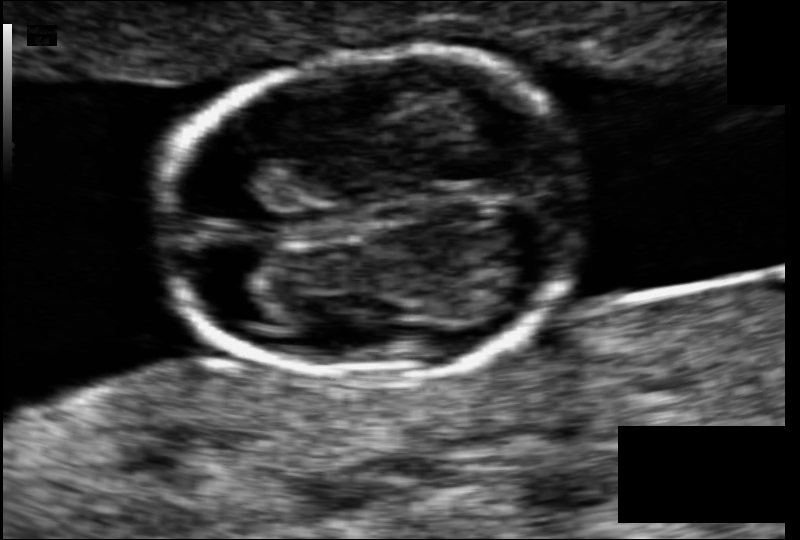
In this fetal head ultrasound, give bounding boxes for the head outline, cavum septum pellucidum (CSP), and lateral ventricle (LV), where visible. Image width: 50.6 mm.

Head: [158,52,586,378]